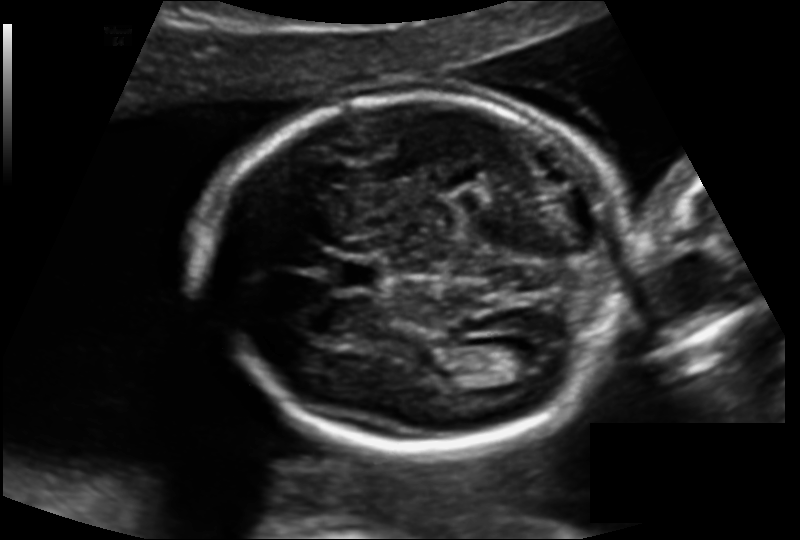
Estimate the fetal head circumference from this 2D ultrasound. Image width: 110.2 mm.

Head circumference: 174.0 mm.